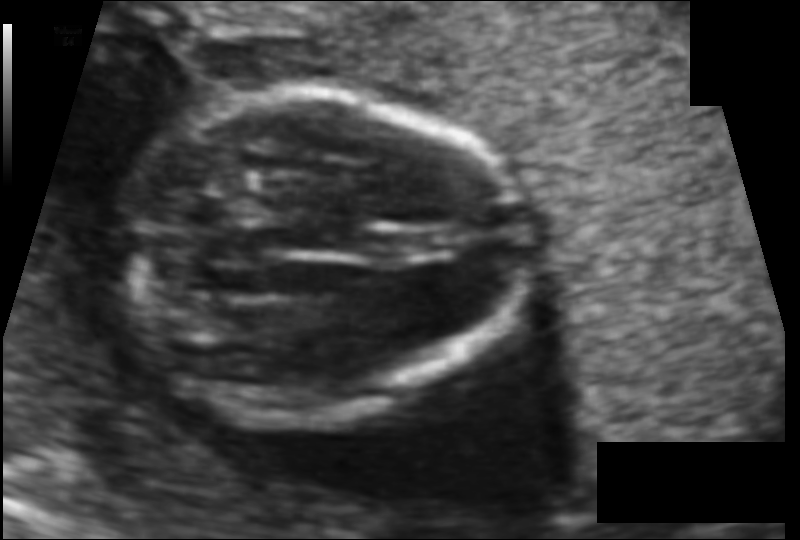
From this fetal ultrasound, estimate the head circumference (image width 71.6 mm).

Head circumference: 104.3 mm.